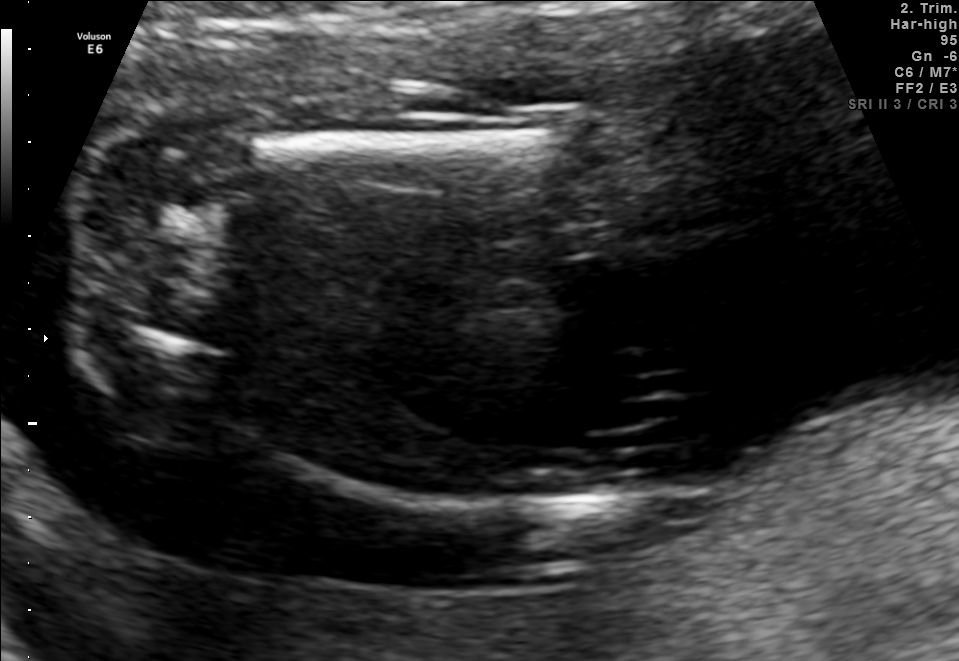
This is a 2D ultrasound frame. Does it show fetal abdomen, fetal brain, fetal femur, fetal thorax, maternal cervix, or other? If it's fetal brain and one of the three standard brain planes (trans-thalamic, trans-cerebellum, trans-ventricular), name which.

Fetal femur